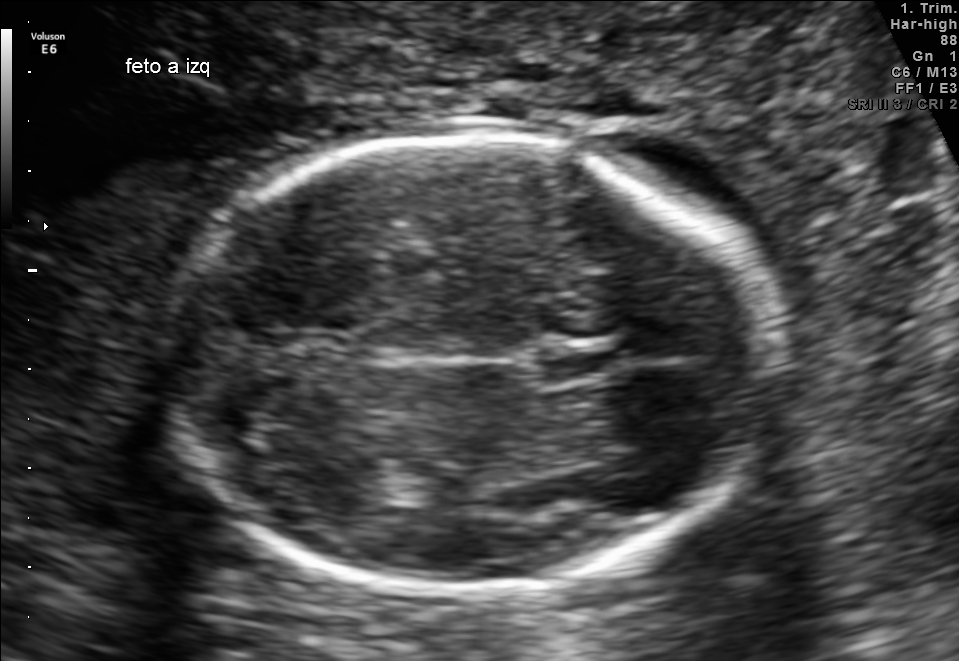
Which standard ultrasound plane is shown: fetal abdomen, fetal brain, fetal femur, fetal thorax, maternal cervix, or other? If it's fetal brain and one of the three standard brain planes (trans-thalamic, trans-cerebellum, trans-ventricular), name which.

Fetal brain (trans-thalamic plane)